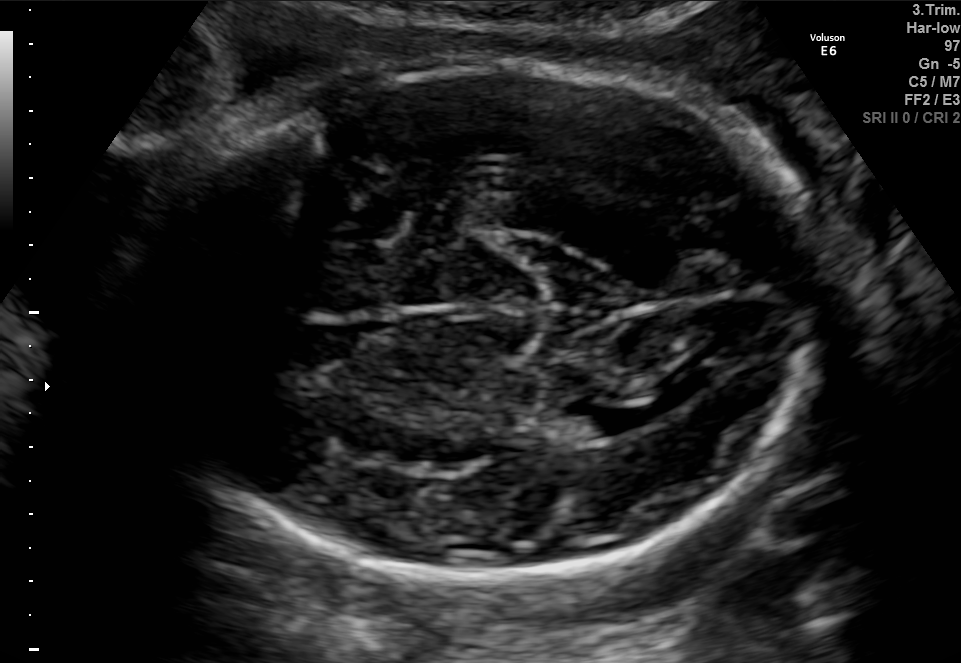
In this fetal brain, trans-thalamic plane, give the bounding box of the fetal head.

[129,50,846,583]